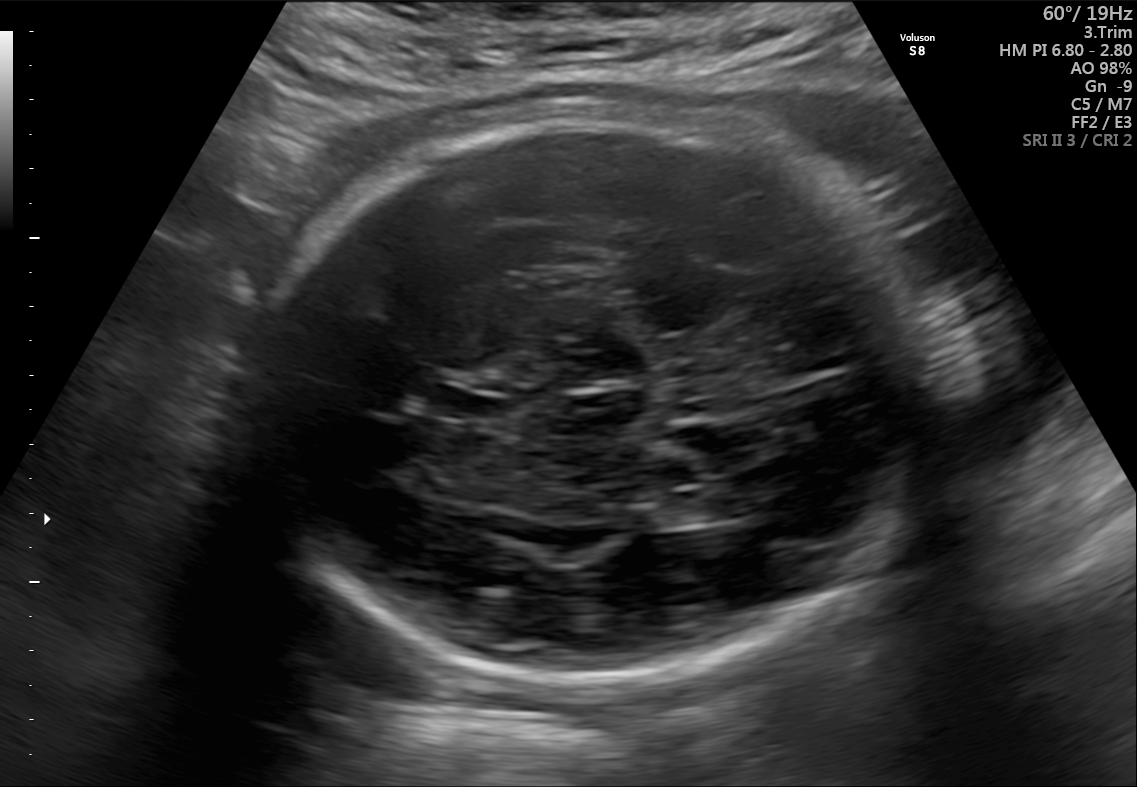
In this fetal brain, trans-ventricular plane, give the bounding box of the fetal head.

[248,104,937,700]